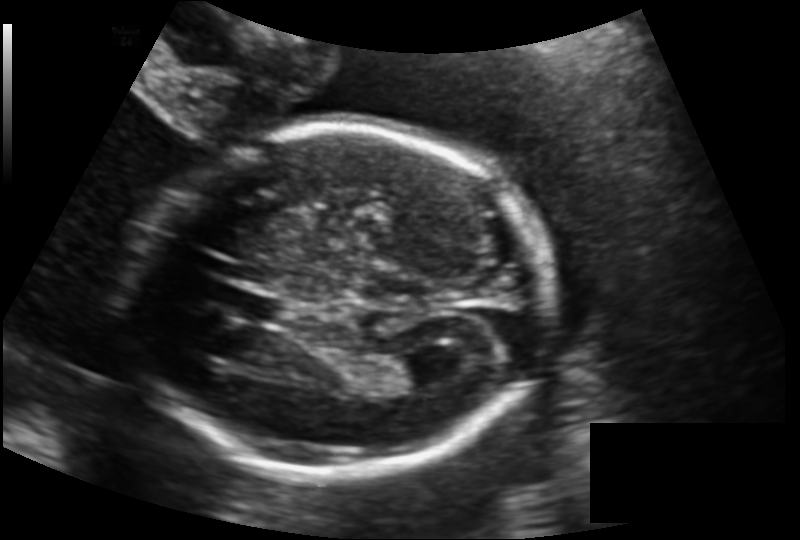
Fetal head ultrasound. Image width: 117.2 mm. Locate the cavum septum pellucidum.

CSP: [225,284,291,330]